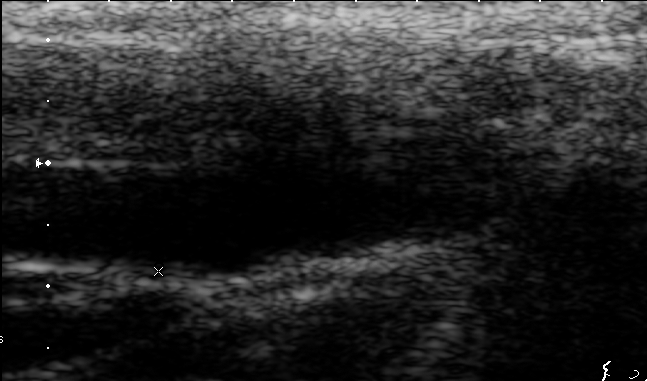
Classify this ultrasound image as one of these — fetal abdomen, fetal brain, fetal femur, fetal thorax, maternal cervix, or other. If it's fetal brain and one of the three standard brain planes (trans-thalamic, trans-cerebellum, trans-ventricular), name which.

Other